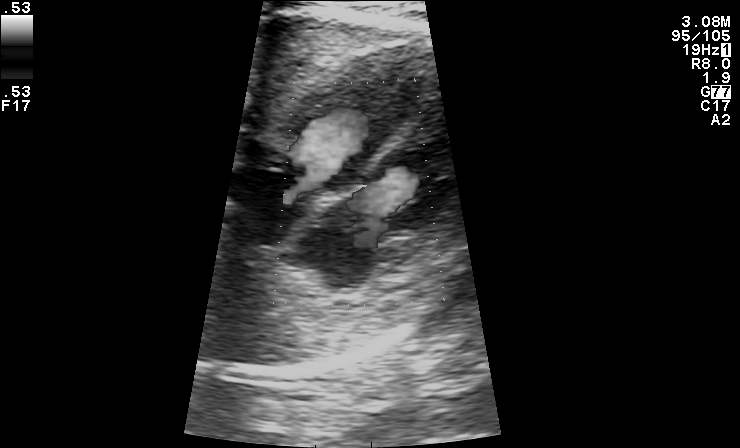
Which standard ultrasound plane is shown: fetal abdomen, fetal brain, fetal femur, fetal thorax, maternal cervix, or other? If it's fetal brain and one of the three standard brain planes (trans-thalamic, trans-cerebellum, trans-ventricular), name which.

Other